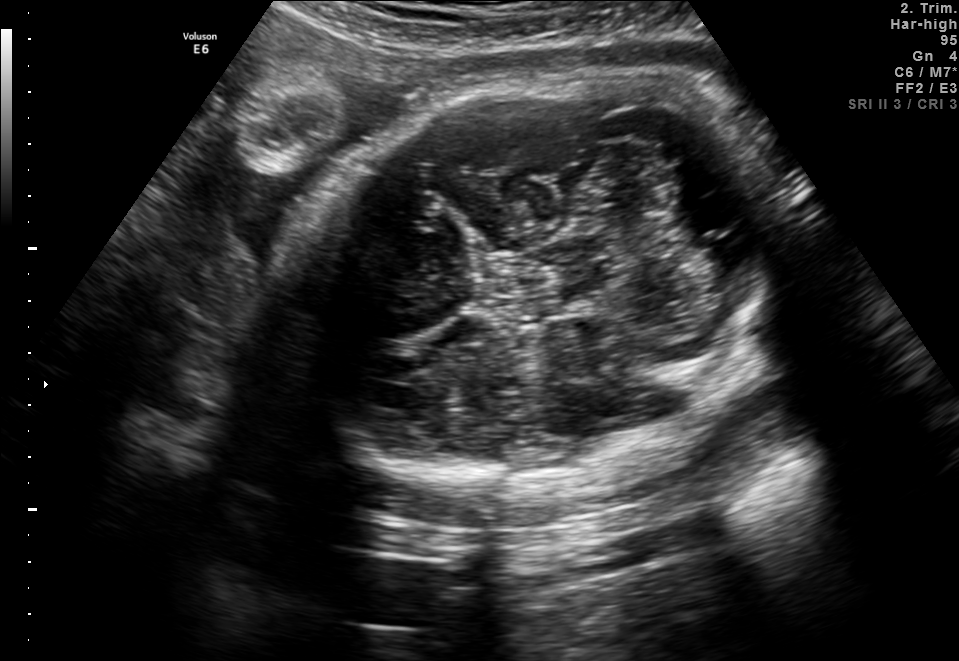
Fetal brain, trans-cerebellum plane. Where is the fetal head?

Head bounding box: [286,73,805,490]